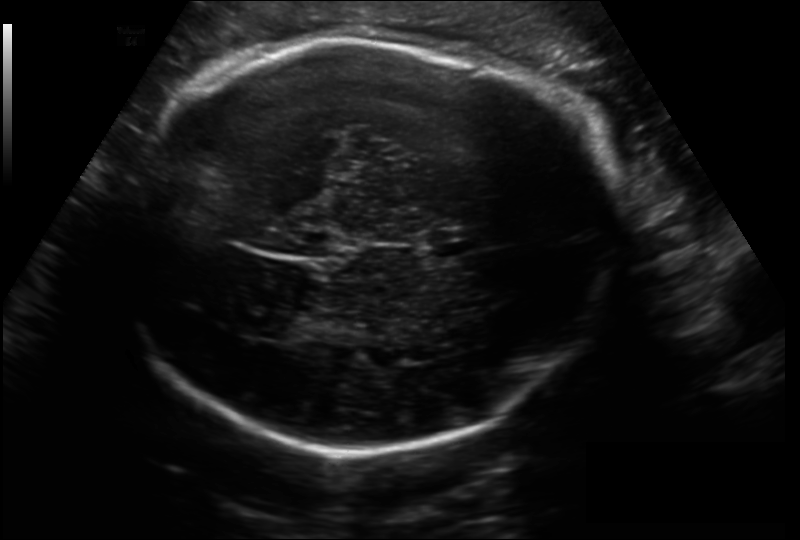
Fetal head ultrasound. Image width: 164.9 mm. Locate the lateral ventricle.

Lateral ventricle: [224,300,292,341]